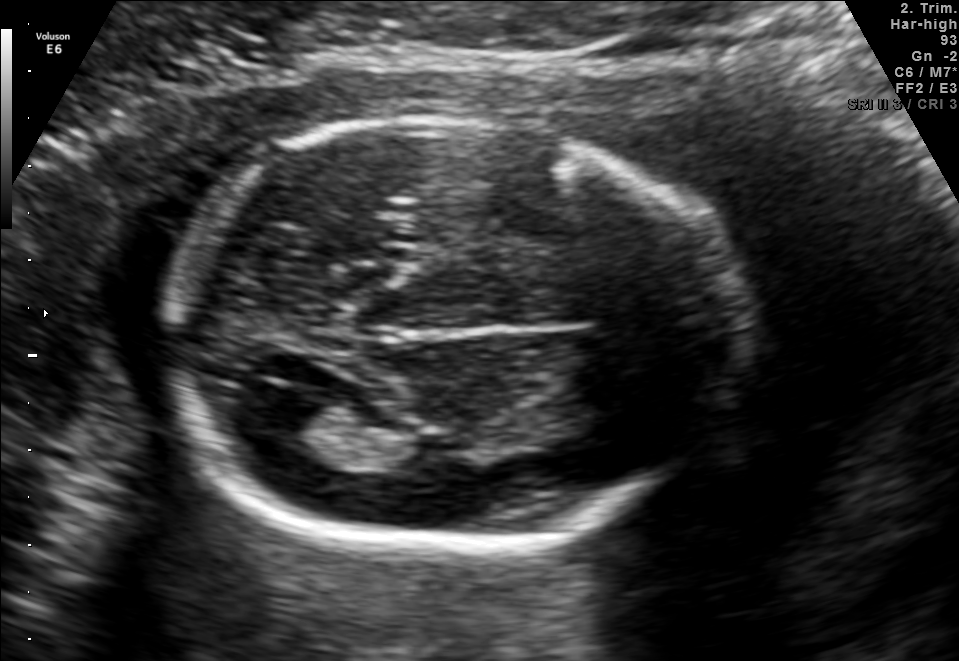
Fetal brain, trans-ventricular plane. Where is the fetal head?

Head bounding box: [147,106,746,567]